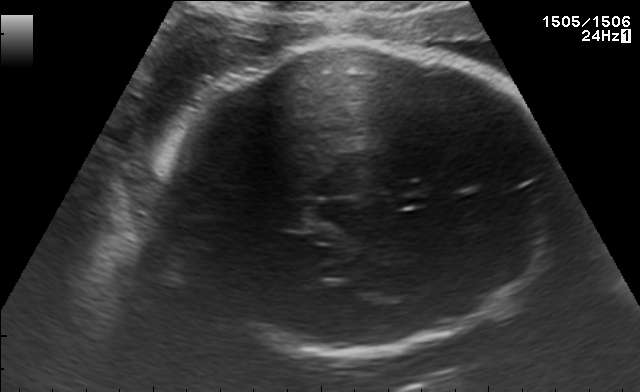
Identify the standard plane in this ultrasound image: fetal abdomen, fetal brain, fetal femur, fetal thorax, maternal cervix, or other. If it's fetal brain and one of the three standard brain planes (trans-thalamic, trans-cerebellum, trans-ventricular), name which.

Fetal brain (trans-thalamic plane)